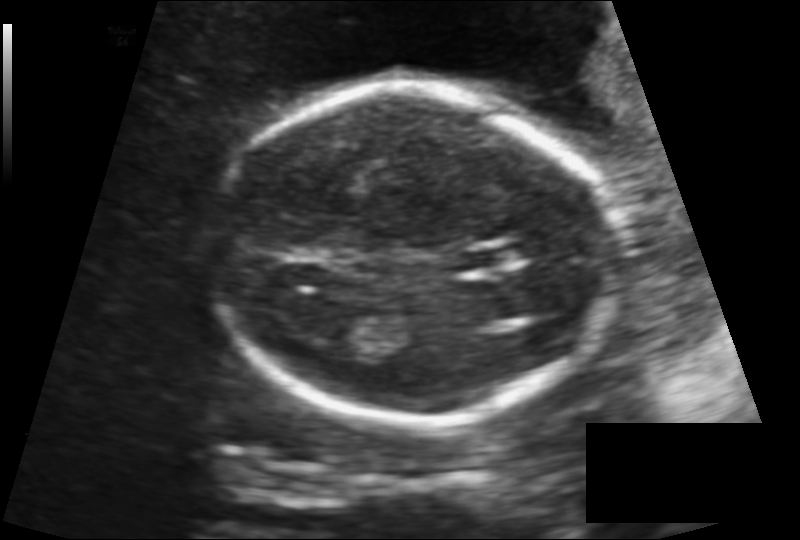
Fetal head ultrasound. Image width: 110.1 mm. Locate the cavum septum pellucidum.

CSP: [456,241,522,275]